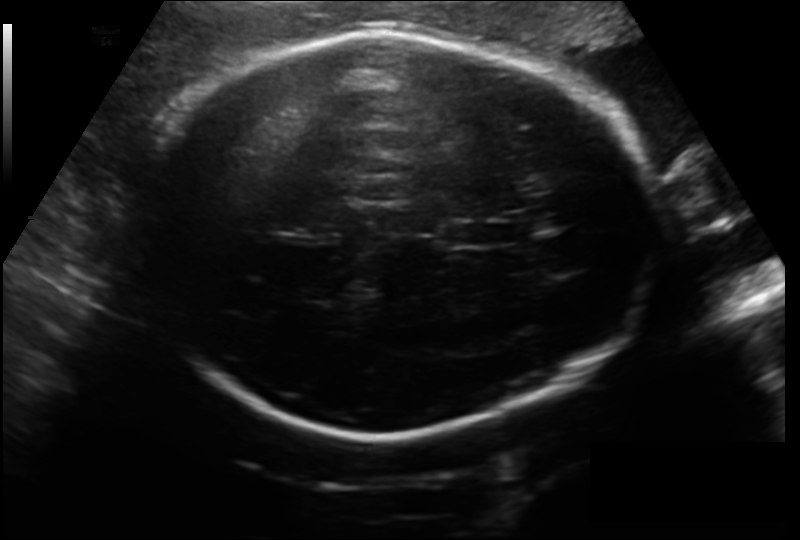
In this fetal head ultrasound, give the bounding box of the fetal head. Image width: 158.8 mm.

[145,31,655,434]